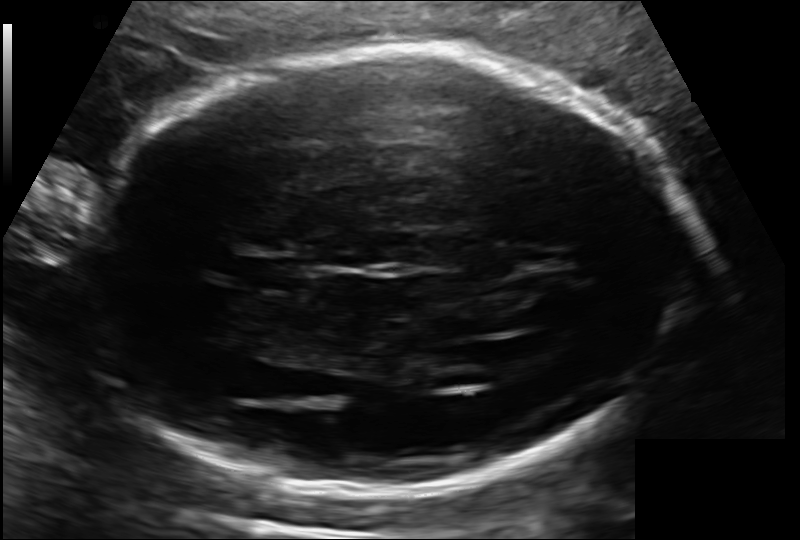
Fetal head ultrasound. Image width: 114.4 mm. Where is the cavum septum pellucidum?

CSP bounding box: [235,252,306,294]